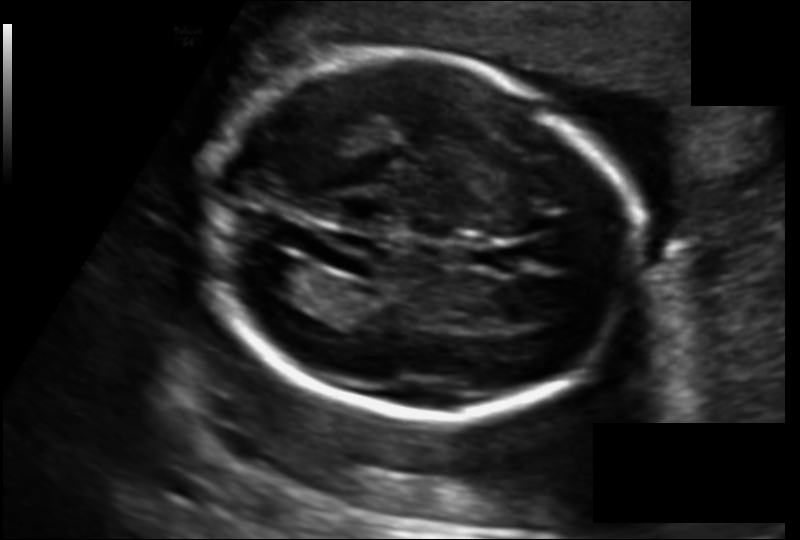
In this fetal head ultrasound, give the bounding box of the cavum septum pellucidum. Image width: 107.9 mm.

[465,242,520,272]